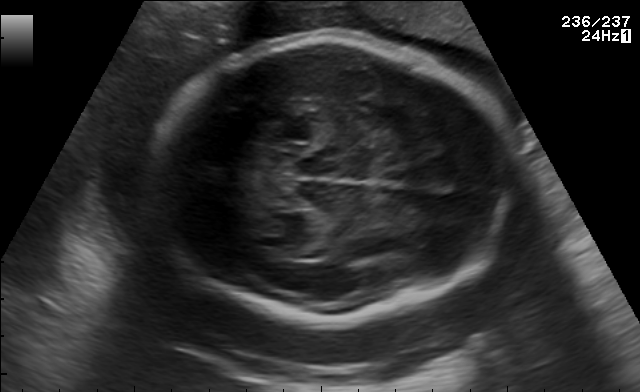
Fetal brain, trans-thalamic plane. Locate the fetal head.

Head: [154,35,498,317]